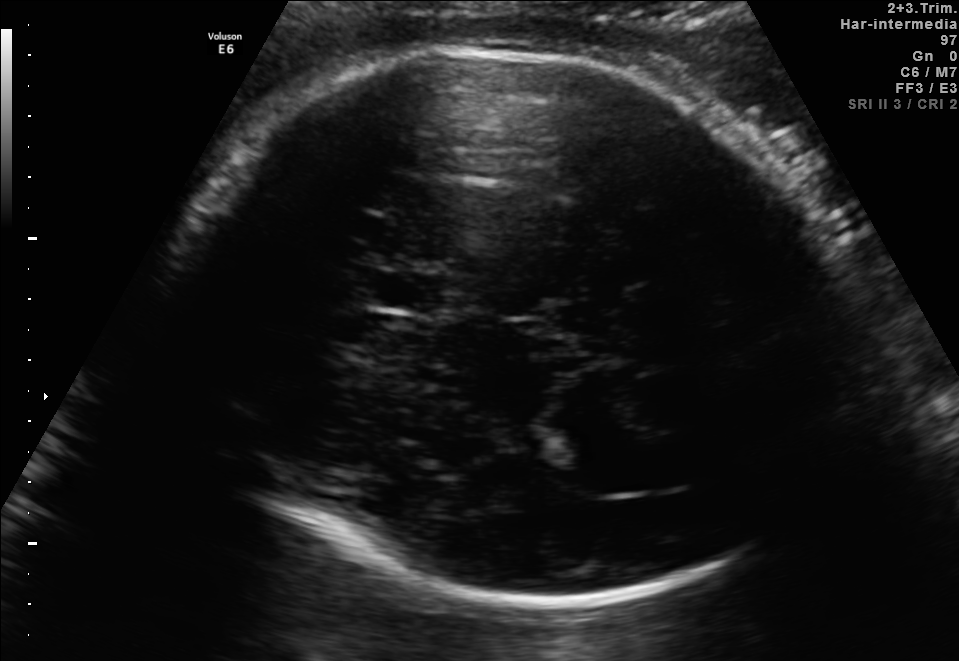
In this fetal brain, trans-thalamic plane, give bounding boxes for the head outline, cavum septum pellucidum (CSP), and lateral ventricle (LV), where visible.

Head: [186,46,841,605]
CSP: [368,266,441,315]
Lateral ventricle: [560,442,680,499]